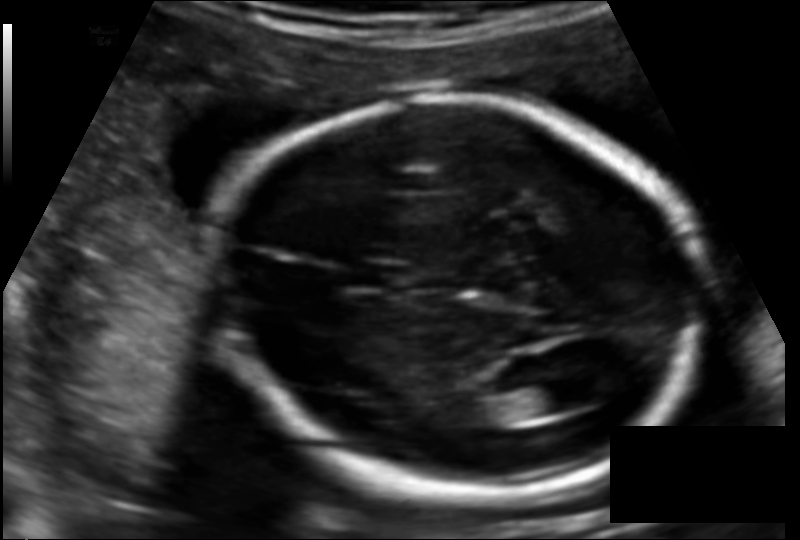
Fetal head ultrasound. Image width: 99.4 mm. Locate the cavum septum pellucidum.

CSP: [344,260,403,290]